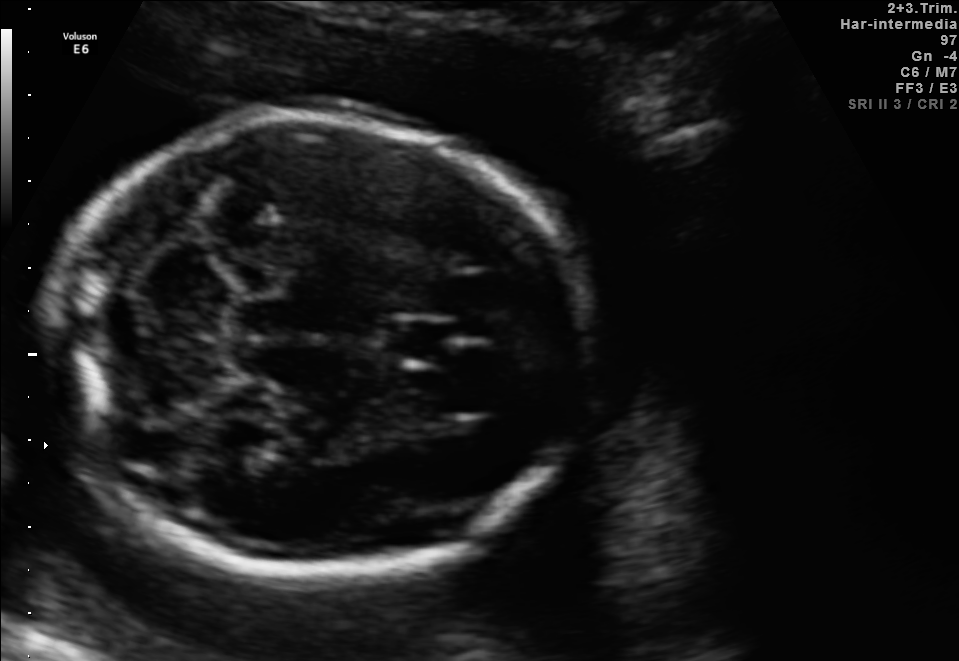
In this fetal brain, trans-cerebellum plane, give the bounding box of the fetal head.

[56,115,589,584]